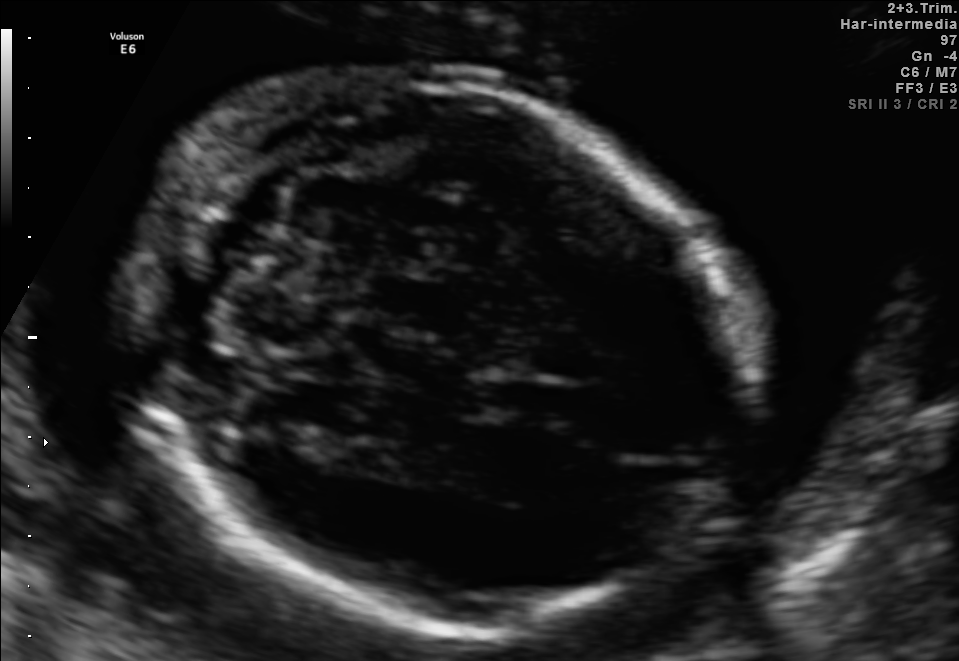
In this fetal brain, trans-cerebellum plane, give the bounding box of the fetal head.

[130,78,741,627]